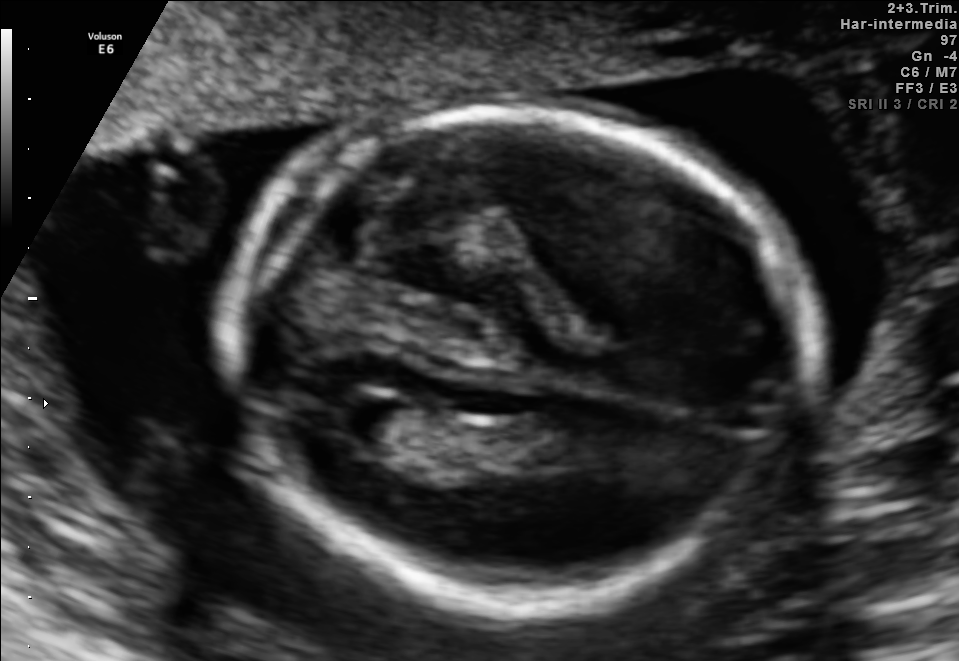
In this fetal brain, trans-ventricular plane, give bounding boxes for the head outline, cavum septum pellucidum (CSP), and lateral ventricle (LV), where visible.

Head: [215,101,826,618]
Lateral ventricle: [327,386,409,450]